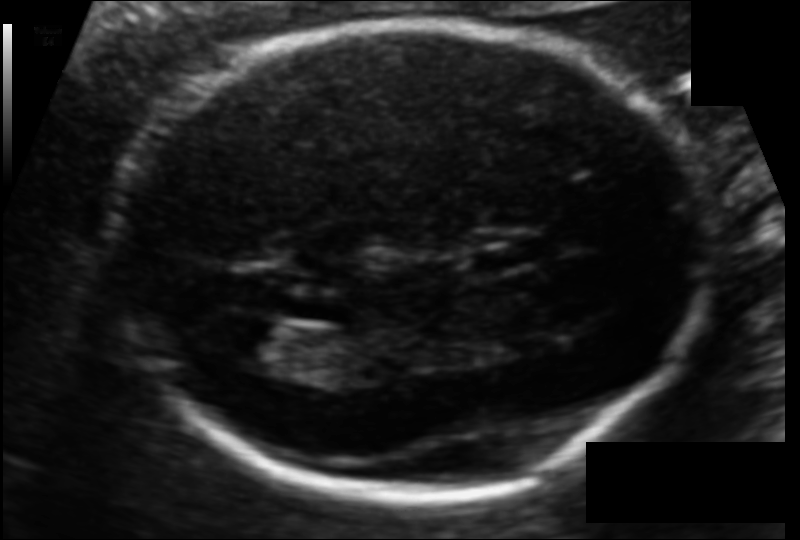
Fetal head ultrasound. Image width: 85.1 mm. Where is the fetal head?

Head bounding box: [118,21,707,491]